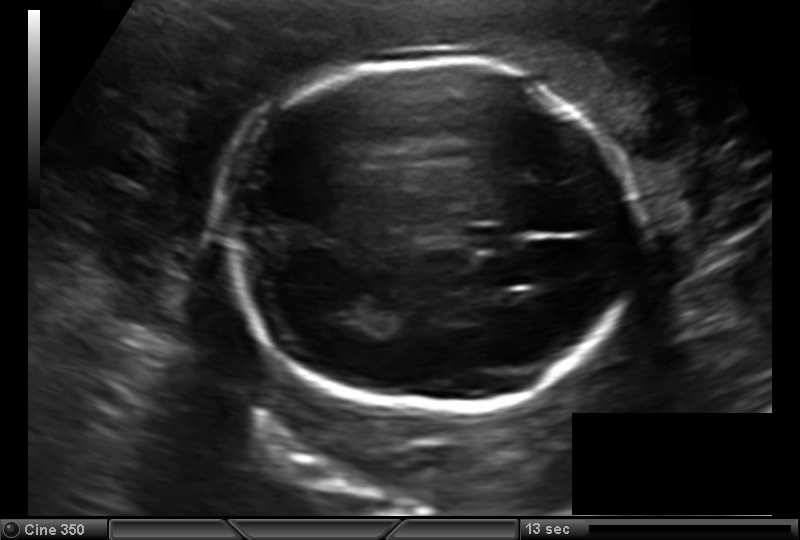
From this fetal ultrasound, estimate the head circumference (image width 125.6 mm).

Head circumference: 198.9 mm.